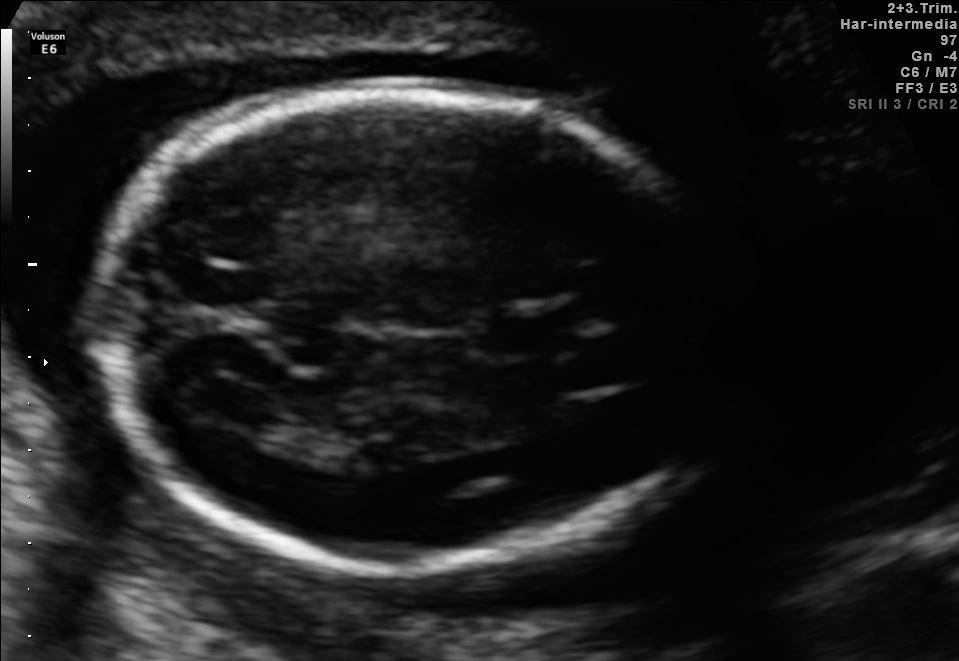
In this fetal brain, trans-ventricular plane, give bounding boxes for the head outline, cavum septum pellucidum (CSP), and lateral ventricle (LV), where visible.

Head: [82,78,753,589]
CSP: [487,317,565,351]
Lateral ventricle: [193,372,274,436]